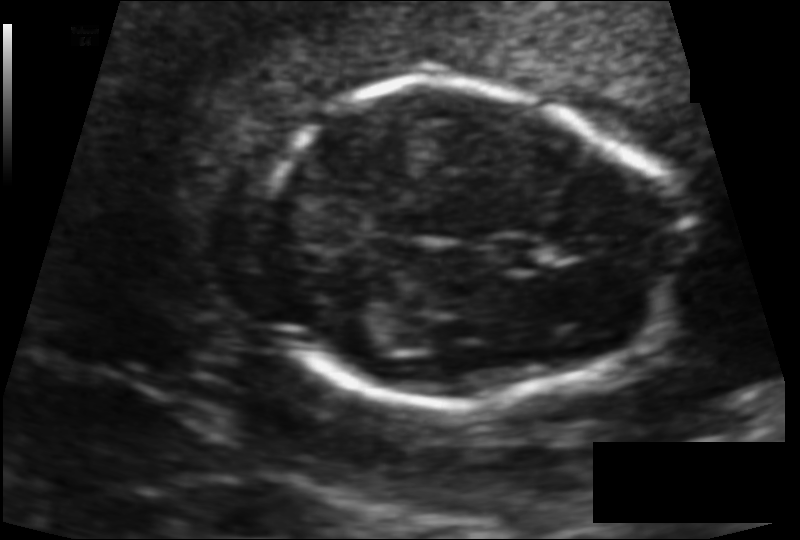
Fetal head ultrasound. Image width: 80.4 mm. Locate the cavum septum pellucidum.

CSP: [492,240,543,270]